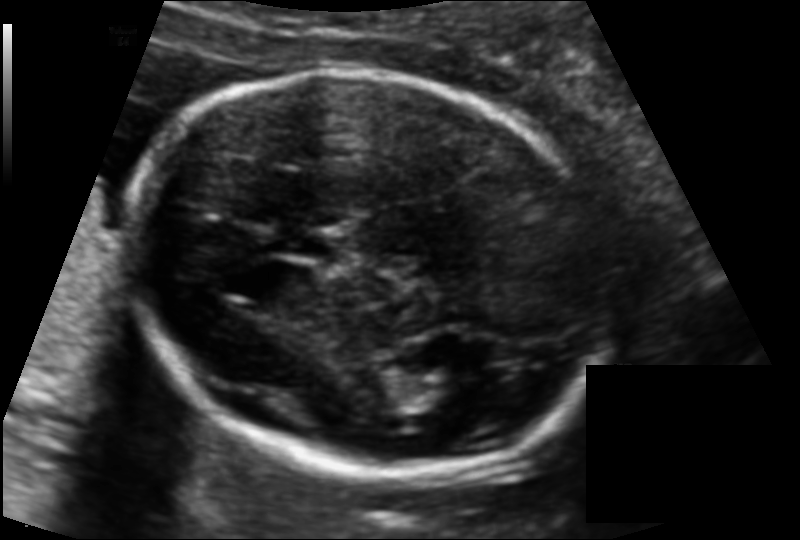
Fetal head ultrasound. Image width: 93.1 mm. Locate the fetal head and, if visible, the cavum septum pellucidum (CSP) and lateral ventricle (LV). Give bounding boxes as [x1,y1,x2,y2].

Head: [132,73,606,477]
CSP: [275,221,350,270]